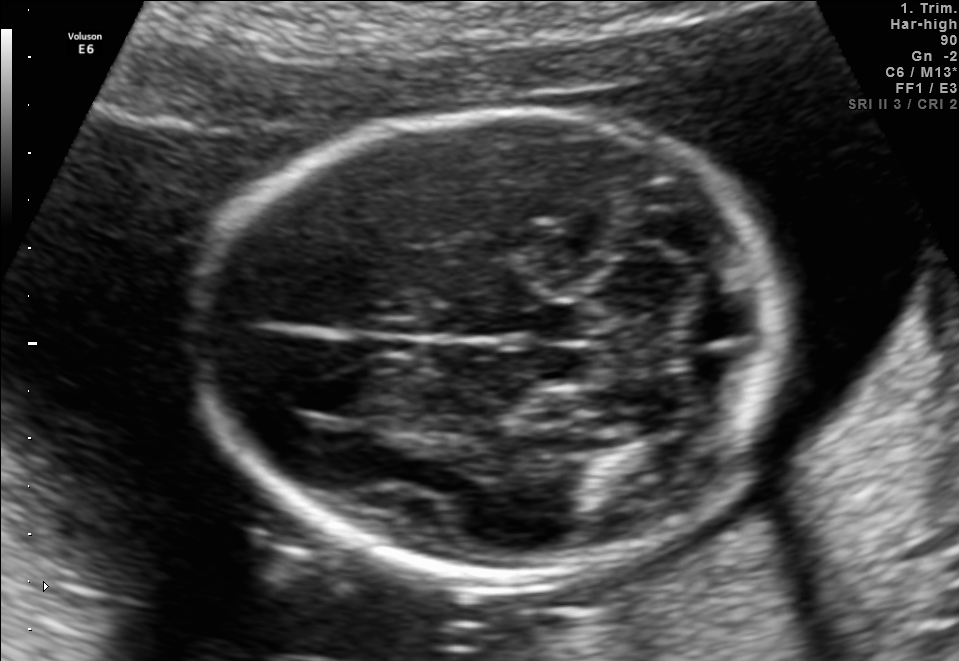
Fetal brain, trans-cerebellum plane. Where is the fetal head?

Head bounding box: [205,109,788,572]